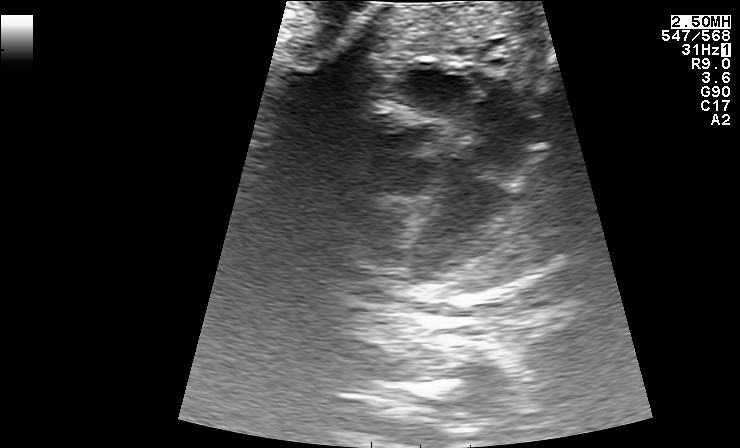
Classify this ultrasound image as one of these — fetal abdomen, fetal brain, fetal femur, fetal thorax, maternal cervix, or other. If it's fetal brain and one of the three standard brain planes (trans-thalamic, trans-cerebellum, trans-ventricular), name which.

Fetal thorax